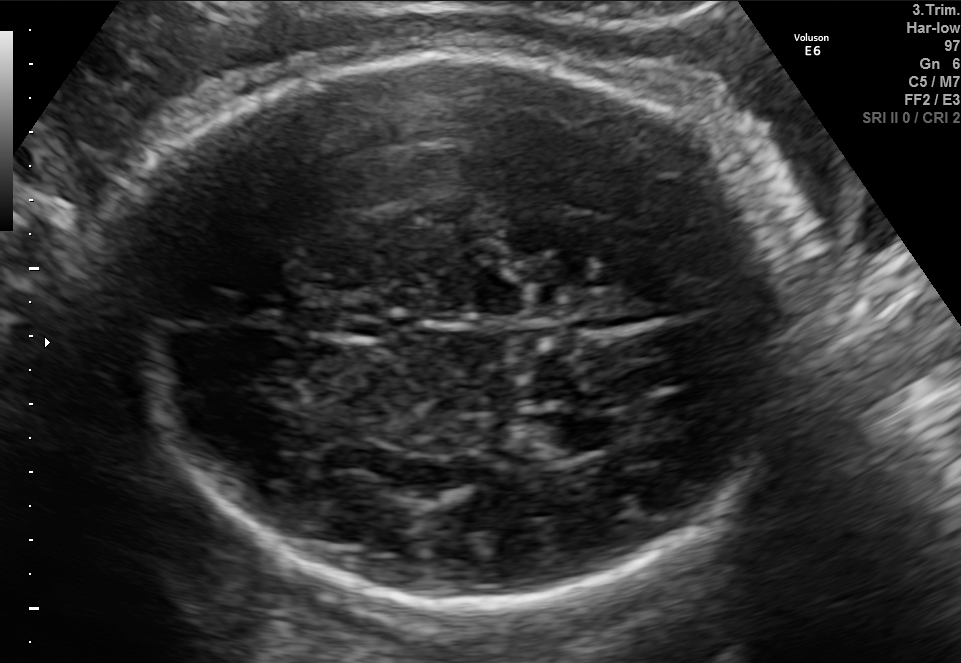
Fetal brain, trans-thalamic plane. Locate the fetal head.

Head: [109,42,794,605]